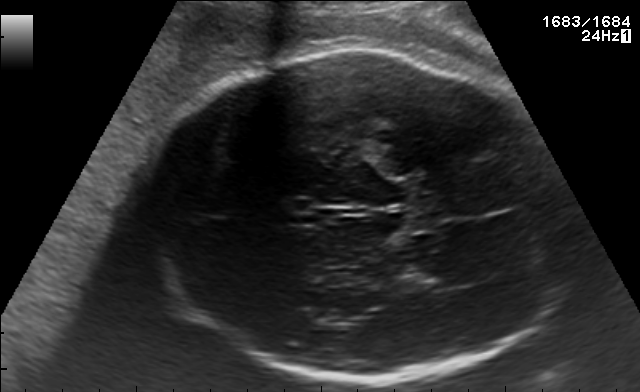
Fetal brain, trans-thalamic plane. Locate the fetal head.

Head: [136,47,564,382]